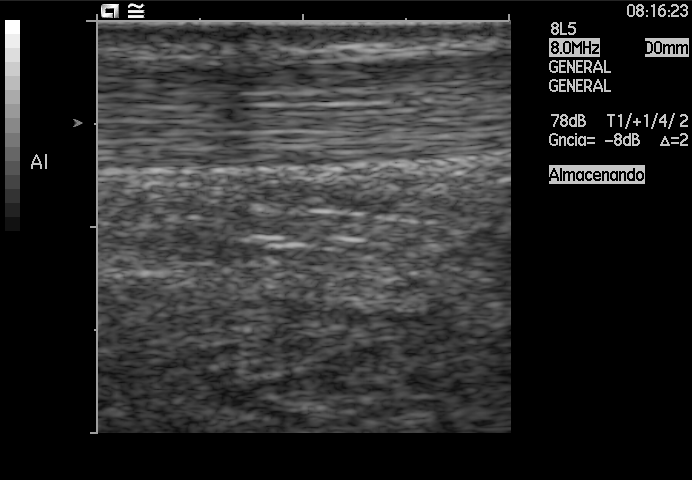
Which standard ultrasound plane is shown: fetal abdomen, fetal brain, fetal femur, fetal thorax, maternal cervix, or other? If it's fetal brain and one of the three standard brain planes (trans-thalamic, trans-cerebellum, trans-ventricular), name which.

Other